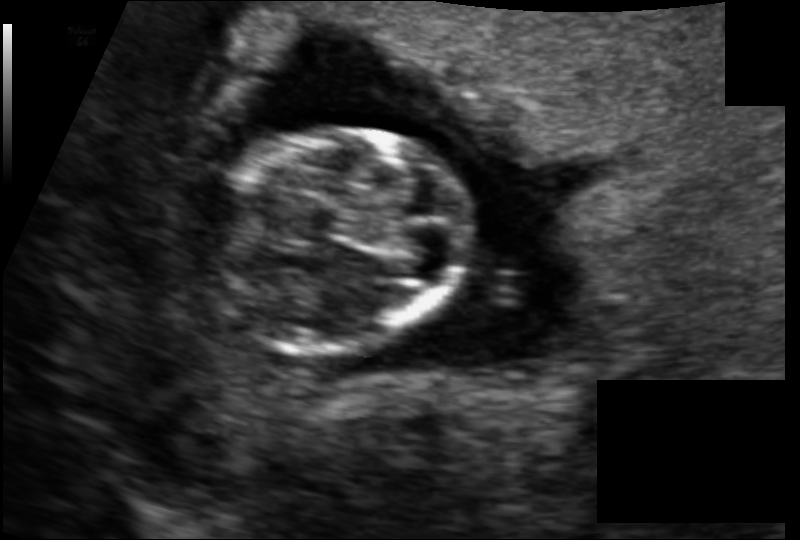
What is the fetal head circumference? Image width is 77.7 mm.

75.9 mm